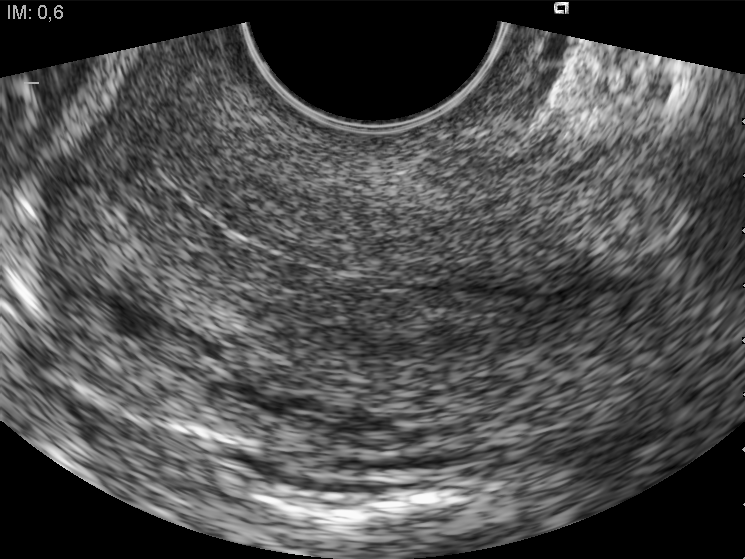
This is a 2D ultrasound frame. Does it show fetal abdomen, fetal brain, fetal femur, fetal thorax, maternal cervix, or other? If it's fetal brain and one of the three standard brain planes (trans-thalamic, trans-cerebellum, trans-ventricular), name which.

Maternal cervix